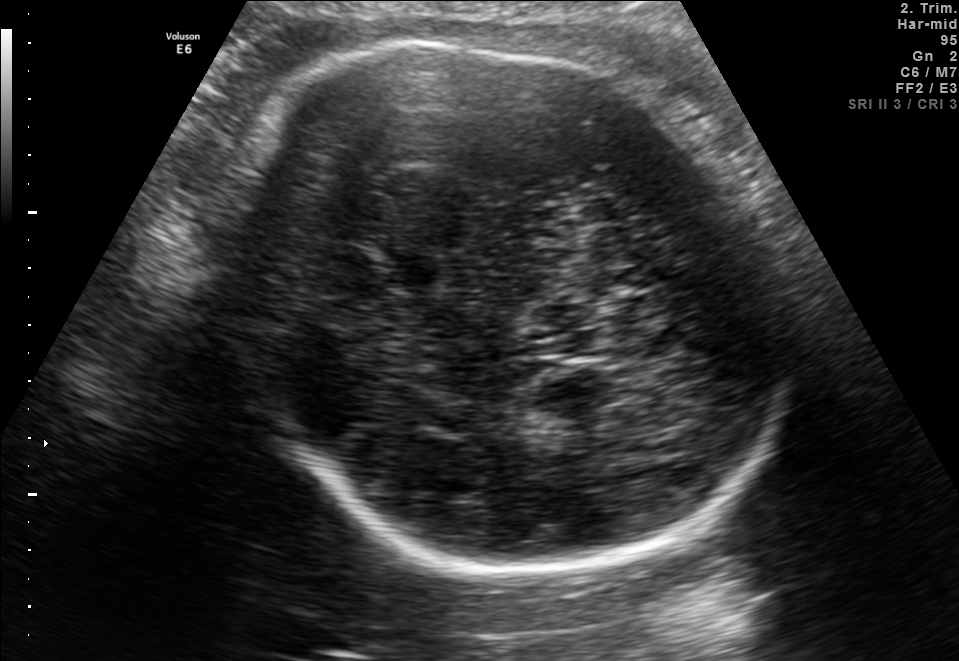
Fetal brain, trans-thalamic plane. Where is the cavum septum pellucidum?

CSP bounding box: [370,242,450,296]